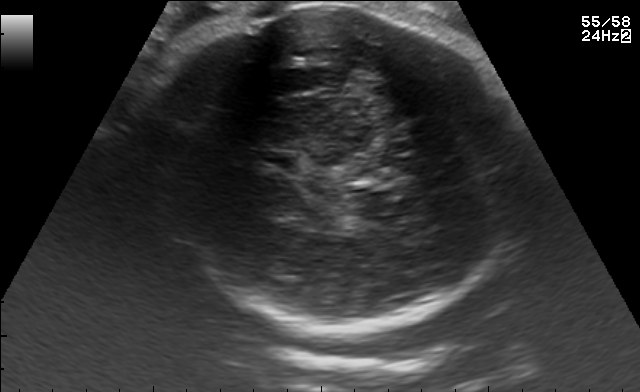
In this fetal brain, trans-thalamic plane, give bounding boxes for the head outline, cavum septum pellucidum (CSP), and lateral ventricle (LV), where visible.

Head: [141,3,523,326]